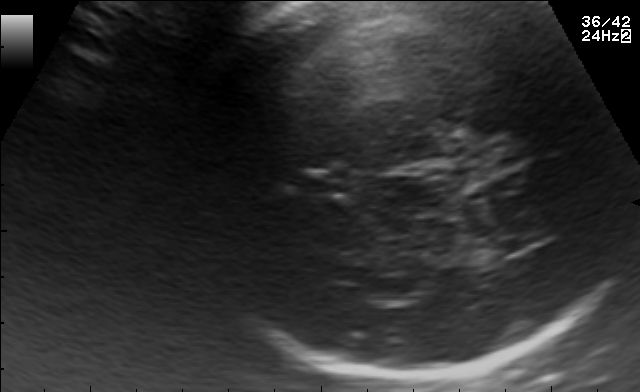
In this fetal brain, trans-thalamic plane, give the bounding box of the fetal head.

[182,2,627,378]